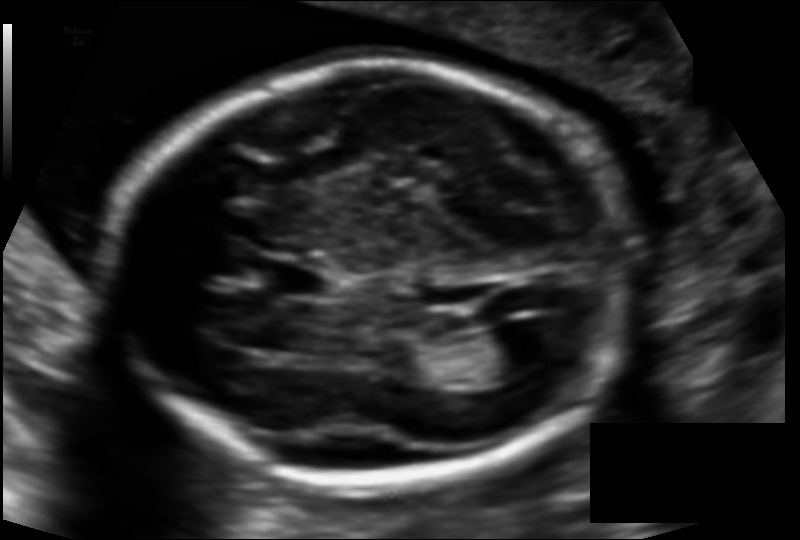
Fetal head ultrasound. Image width: 96.7 mm. Where is the fetal head?

Head bounding box: [110,63,626,484]